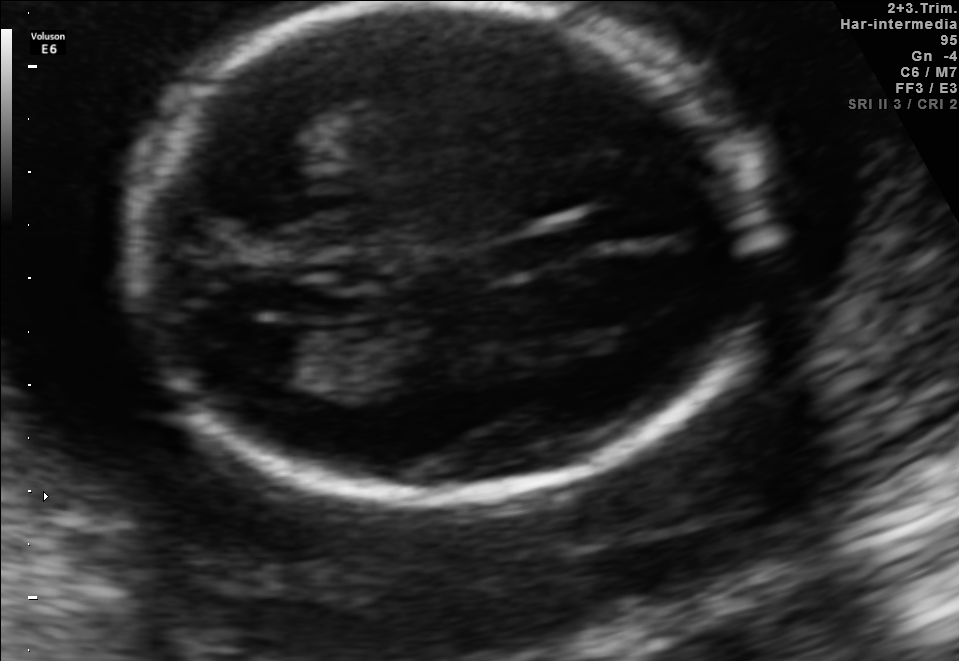
Fetal brain, trans-ventricular plane. Locate the fetal head.

Head: [109,4,788,507]